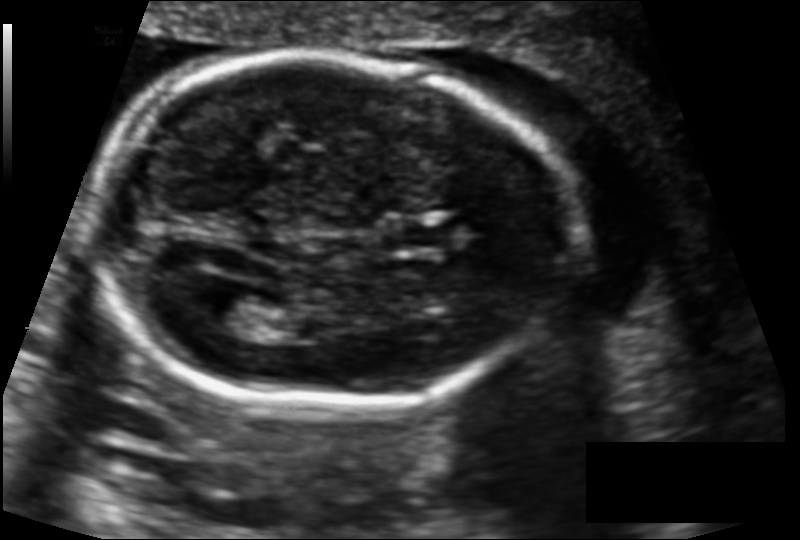
From this fetal ultrasound, estimate the head circumference (image width 97.4 mm).

Head circumference: 165.6 mm.